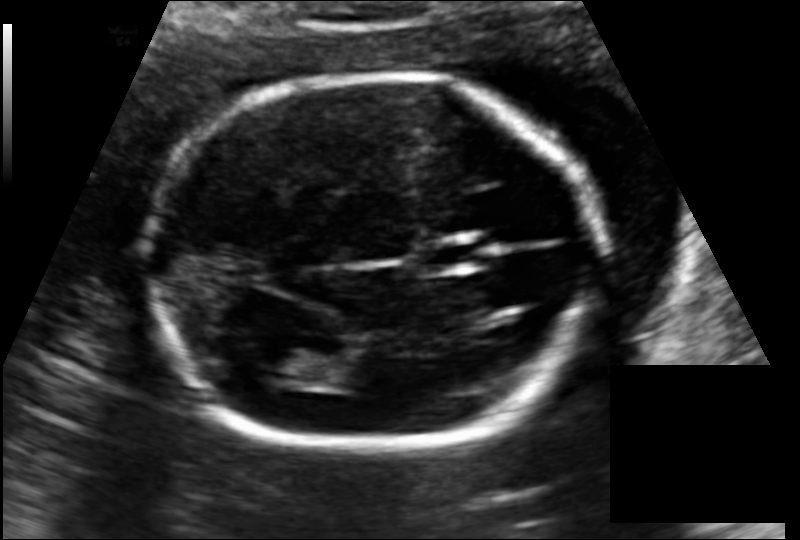
From this fetal ultrasound, estimate the head circumference (image width 101.6 mm).

Head circumference: 170.5 mm.